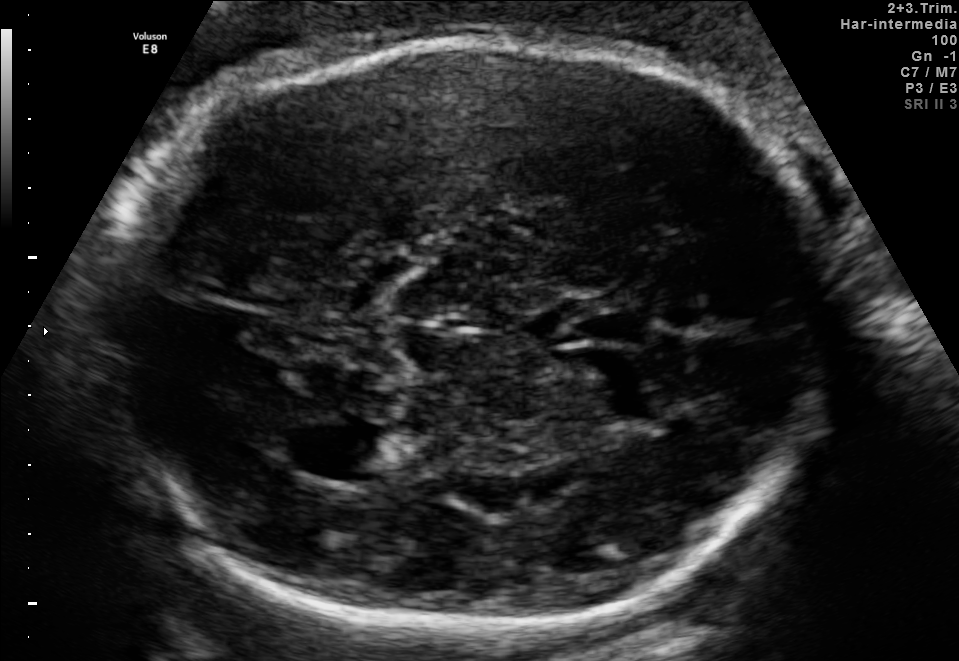
In this fetal brain, trans-thalamic plane, give bounding boxes for the head outline, cavum septum pellucidum (CSP), and lateral ventricle (LV), where visible.

Head: [91,37,834,630]
CSP: [539,302,652,352]
Lateral ventricle: [312,423,421,481]